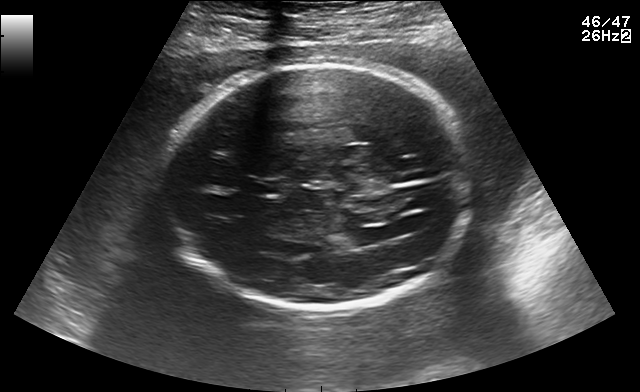
Fetal brain, trans-ventricular plane. Locate the lateral ventricle.

Lateral ventricle: [341,227,380,250]